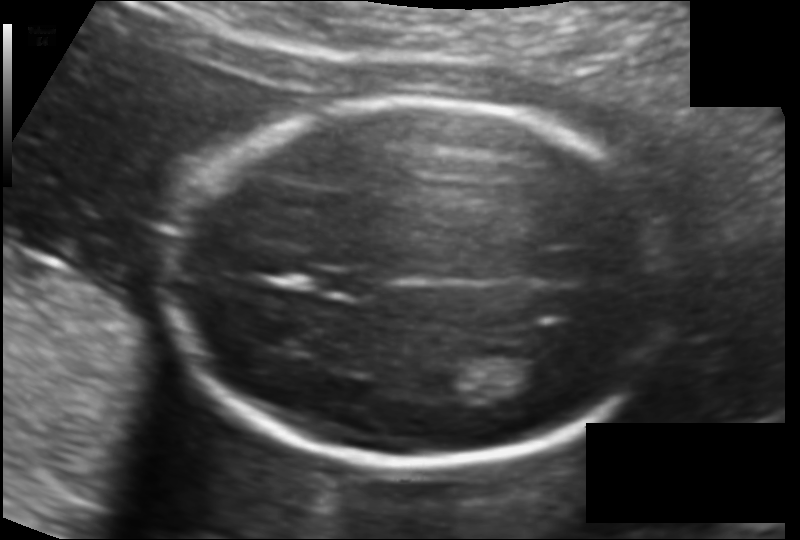
Fetal head ultrasound. Image width: 97.1 mm. Locate the fetal head.

Head: [162,100,673,466]